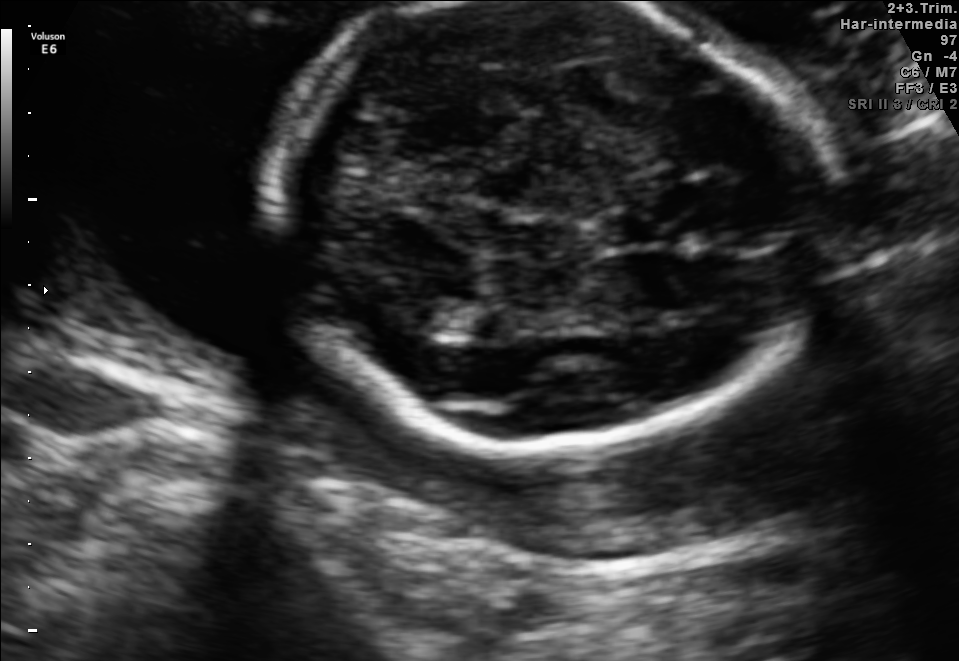
In this fetal brain, trans-thalamic plane, give the bounding box of the fetal head.

[263,2,828,447]